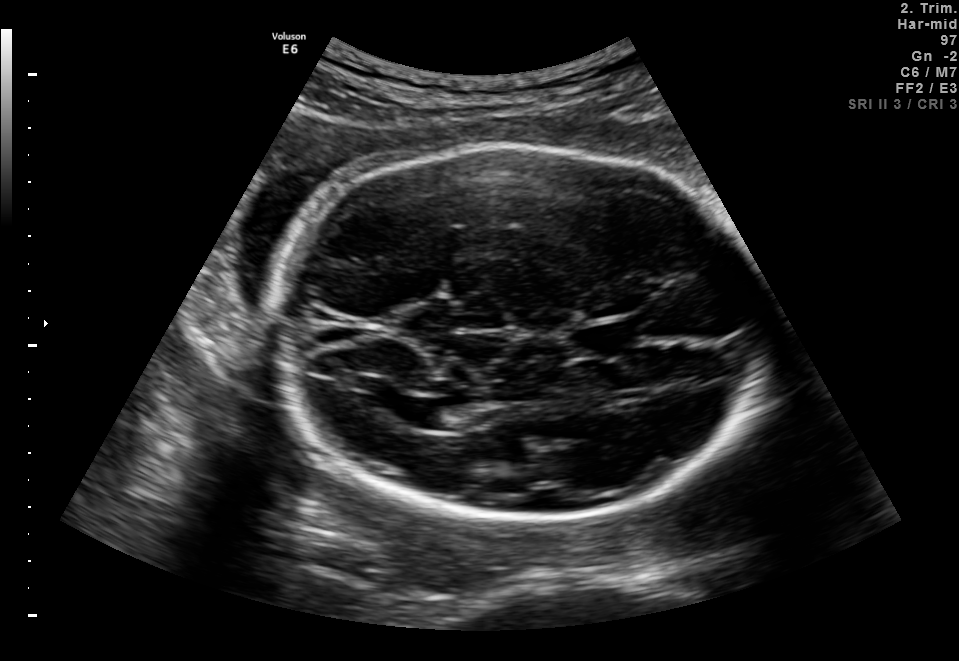
In this fetal brain, trans-ventricular plane, give bounding boxes for the head outline, cavum septum pellucidum (CSP), and lateral ventricle (LV), where visible.

Head: [268,142,773,529]
Lateral ventricle: [391,395,442,430]